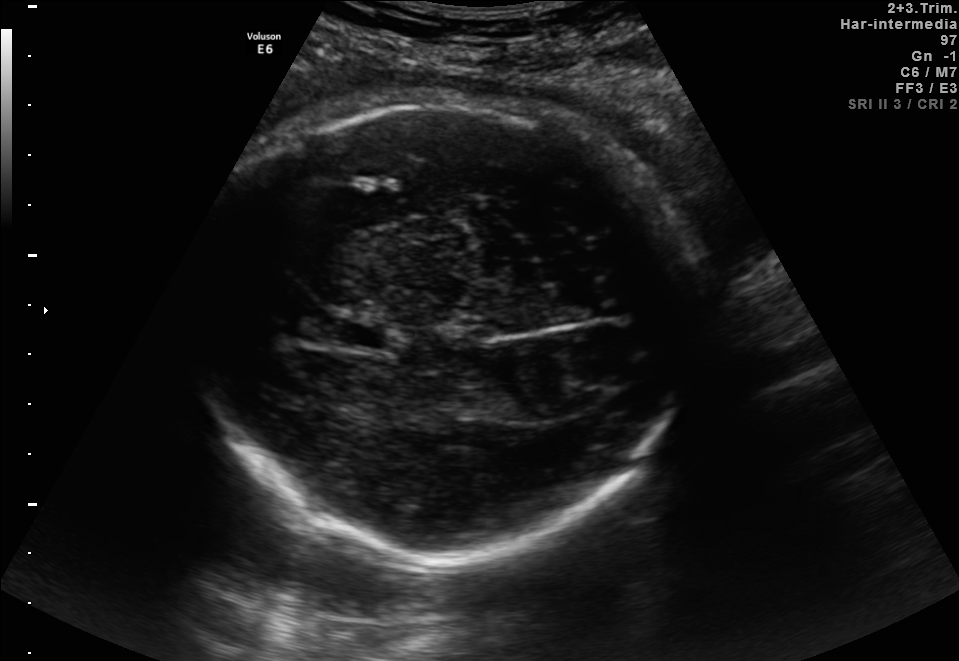
Fetal brain, trans-thalamic plane. Where is the fetal head?

Head bounding box: [188,100,689,559]